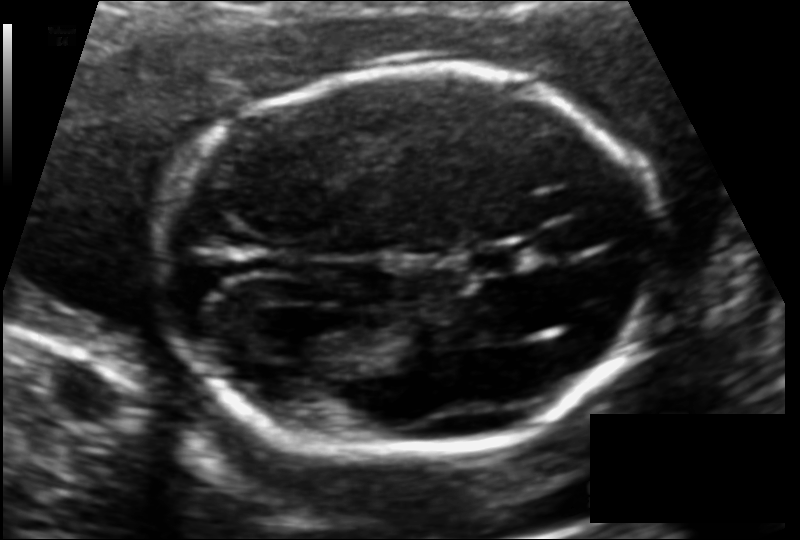
From this fetal ultrasound, estimate the head circumference (image width 93.1 mm).

Head circumference: 168.3 mm.